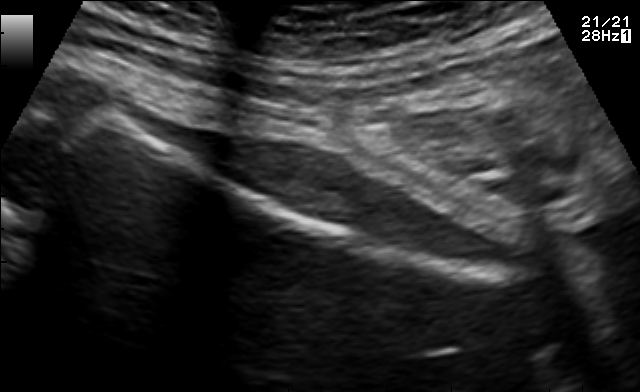
Which standard ultrasound plane is shown: fetal abdomen, fetal brain, fetal femur, fetal thorax, maternal cervix, or other? If it's fetal brain and one of the three standard brain planes (trans-thalamic, trans-cerebellum, trans-ventricular), name which.

Fetal femur